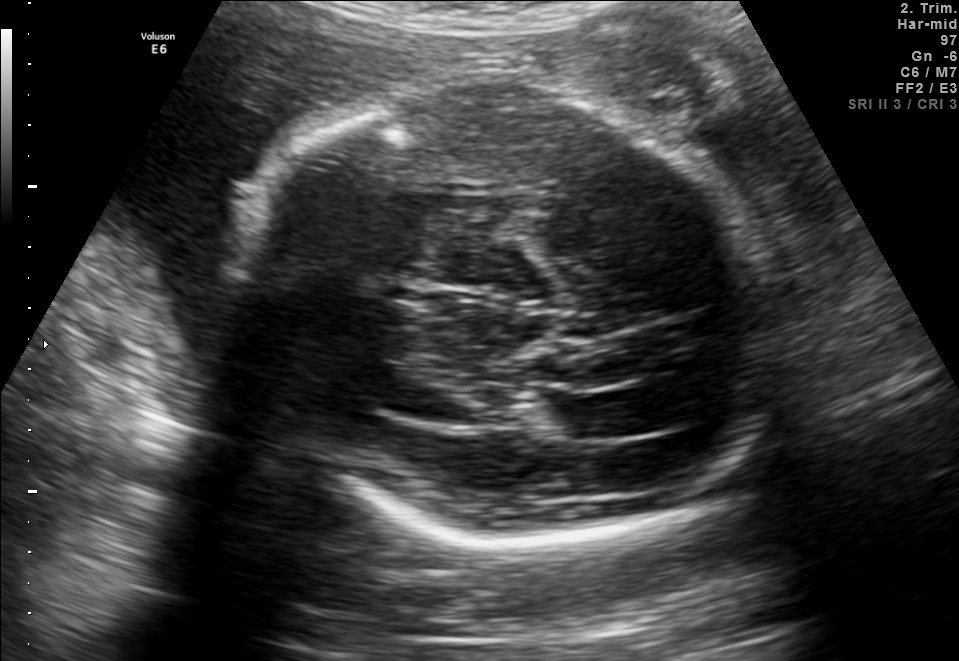
Fetal brain, trans-thalamic plane. Locate the lateral ventricle.

Lateral ventricle: [542,393,632,441]